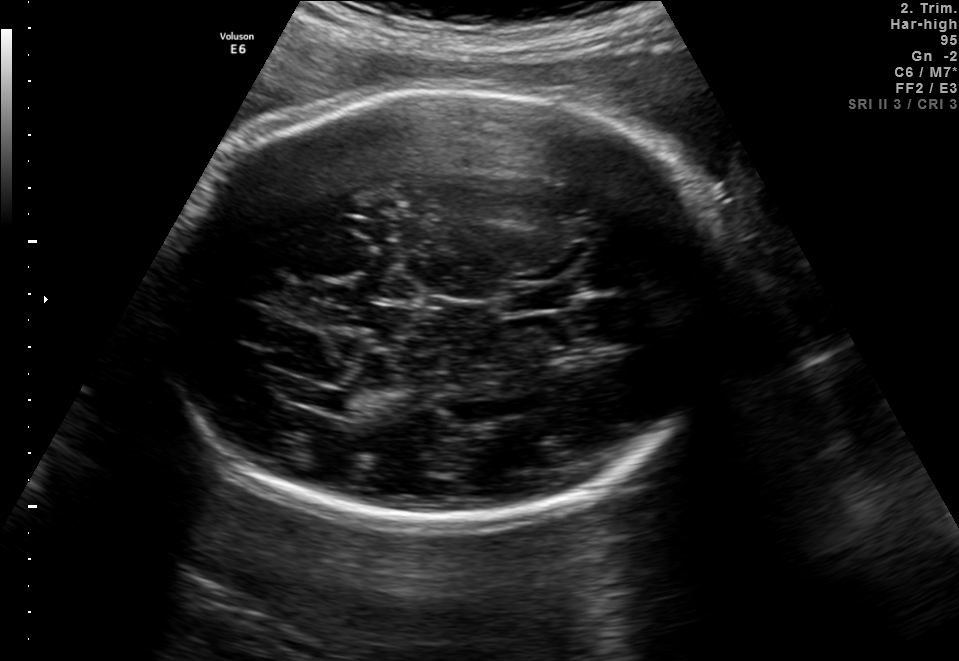
Fetal brain, trans-thalamic plane. Where is the lateral ventricle?

Lateral ventricle bounding box: [284,377,357,419]